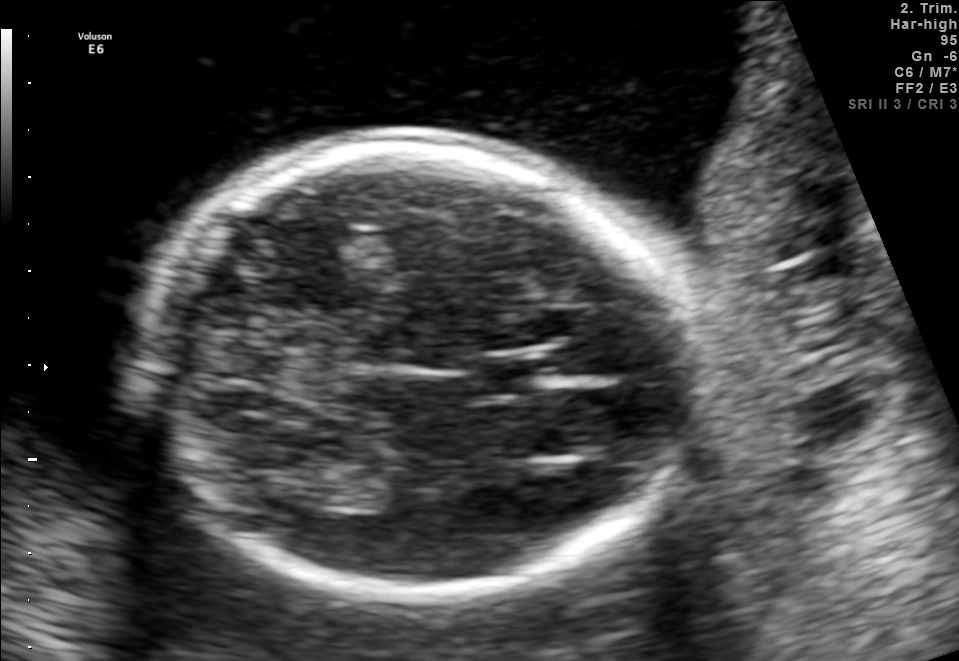
In this fetal brain, trans-thalamic plane, give the bounding box of the fetal head.

[136,137,699,596]